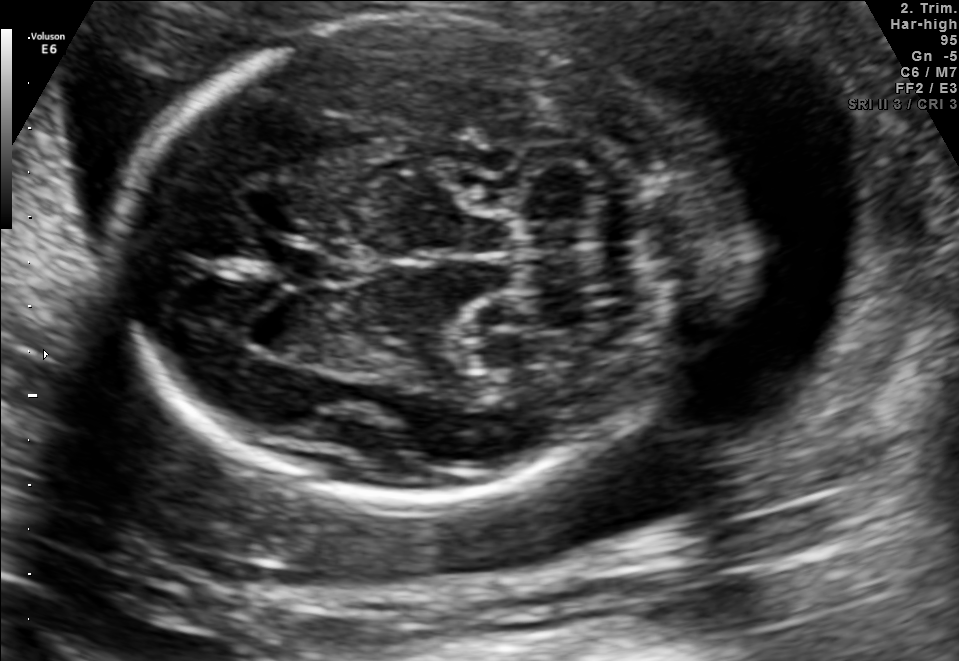
Fetal brain, trans-cerebellum plane. Locate the cavum septum pellucidum.

CSP: [271,243,340,290]